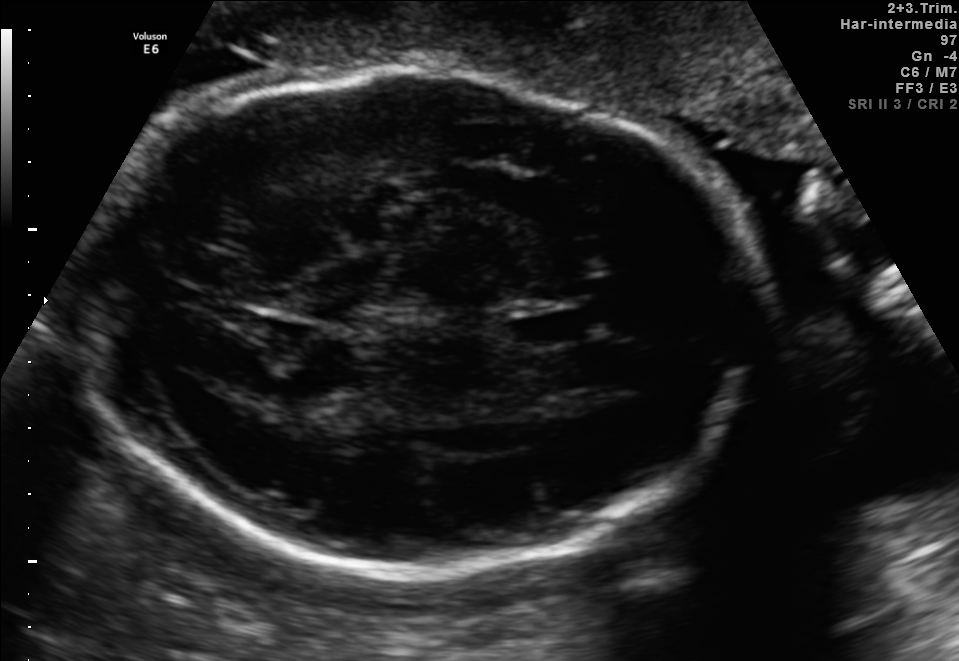
Fetal brain, trans-thalamic plane. Give [x1,y1,x2,y2] bounding boxes for each visible structure among: fetal head, CSP, LV.

Head: [76,70,755,575]
CSP: [508,307,588,353]